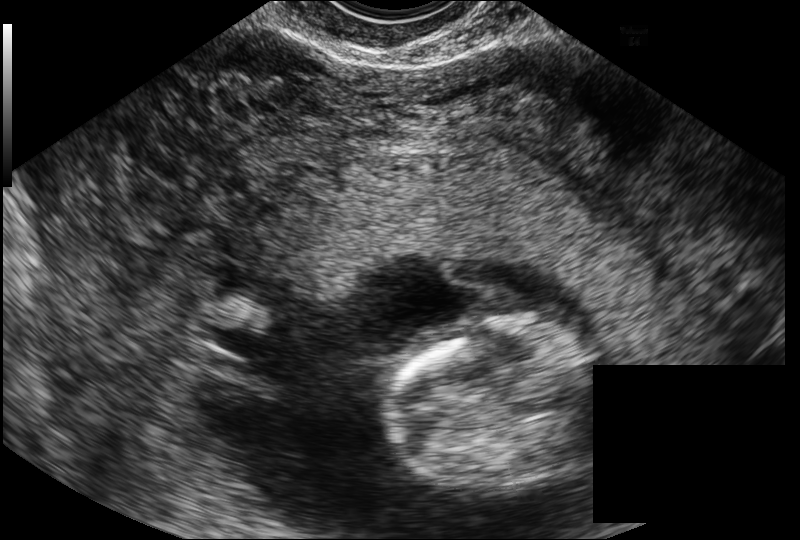
Estimate the fetal head circumference from this 2D ultrasound.

Head circumference: 69.5 mm (image width 90.9 mm).